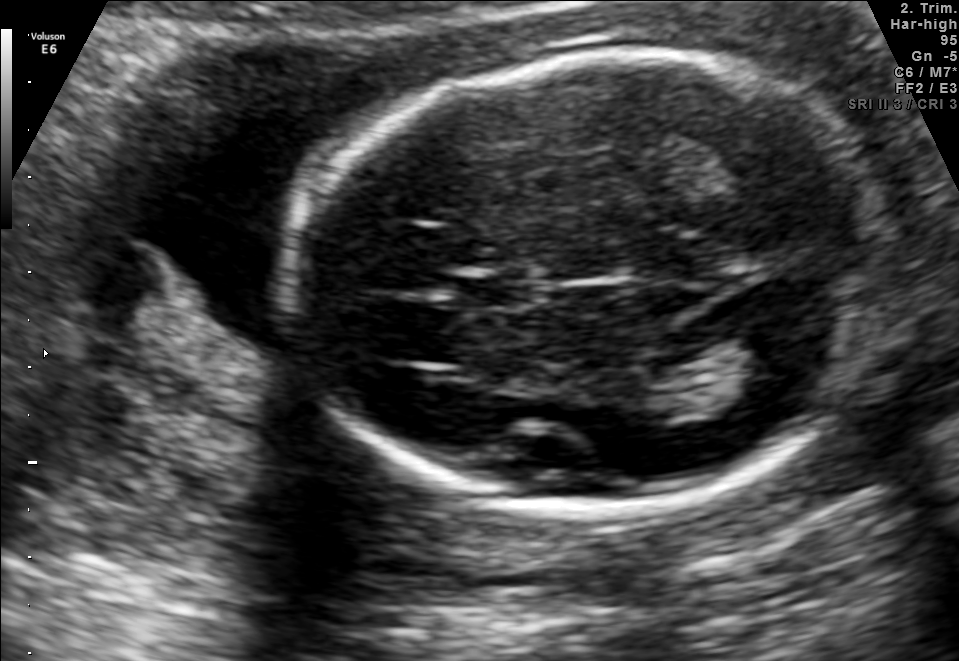
Fetal brain, trans-thalamic plane. Where is the lateral ventricle?

Lateral ventricle bounding box: [692,330,820,418]